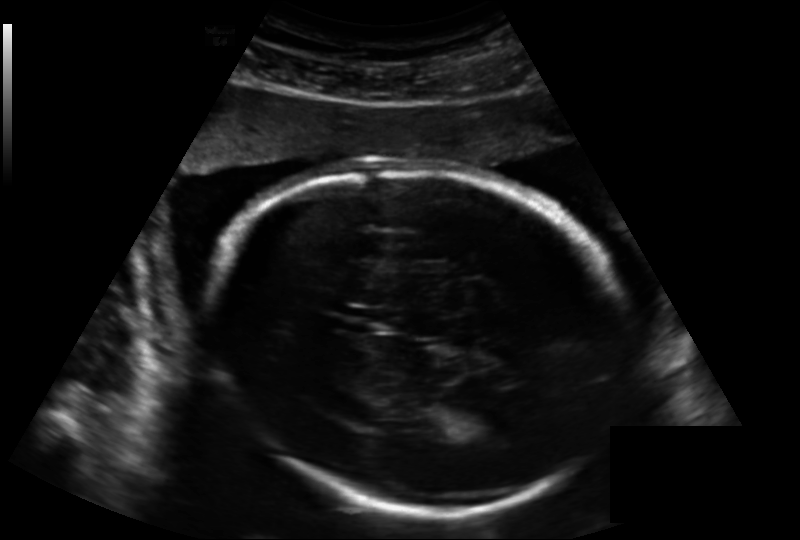
What is the fetal head circumference? Image width is 150.3 mm.

230.6 mm